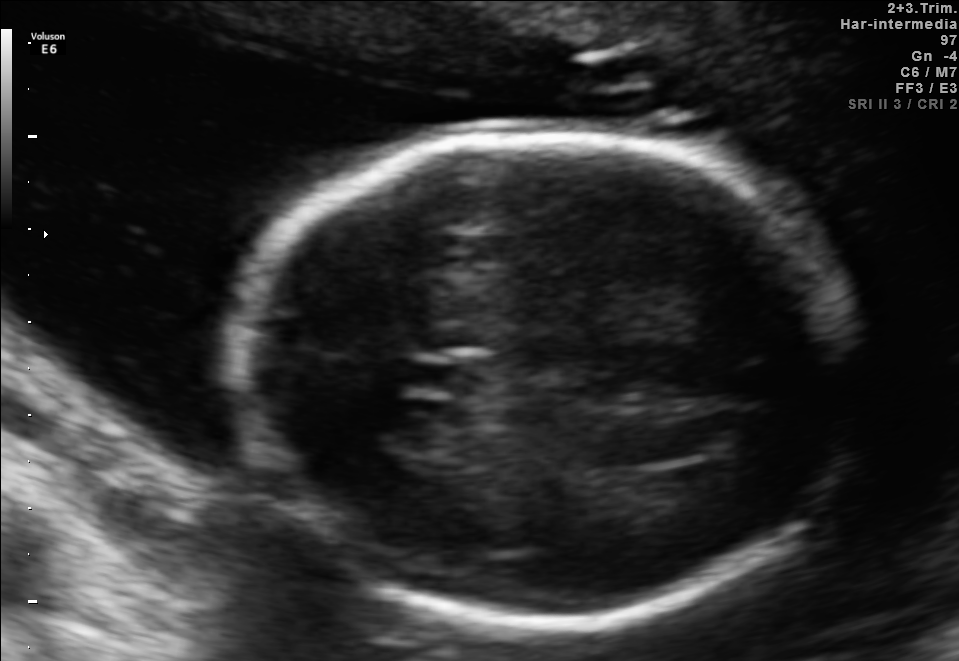
Fetal brain, trans-thalamic plane. Locate the cavum septum pellucidum.

CSP: [401,362,468,392]